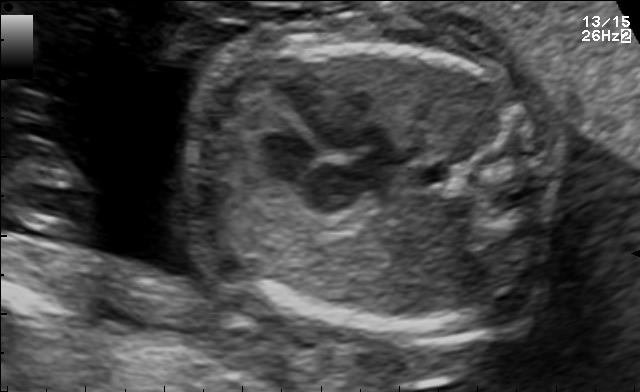
This is a 2D ultrasound frame. Does it show fetal abdomen, fetal brain, fetal femur, fetal thorax, maternal cervix, or other? If it's fetal brain and one of the three standard brain planes (trans-thalamic, trans-cerebellum, trans-ventricular), name which.

Fetal thorax